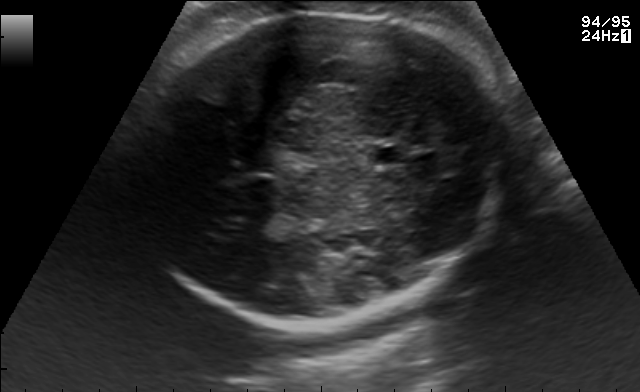
Fetal brain, trans-thalamic plane. Locate the cavum septum pellucidum.

CSP: [369,145,404,166]